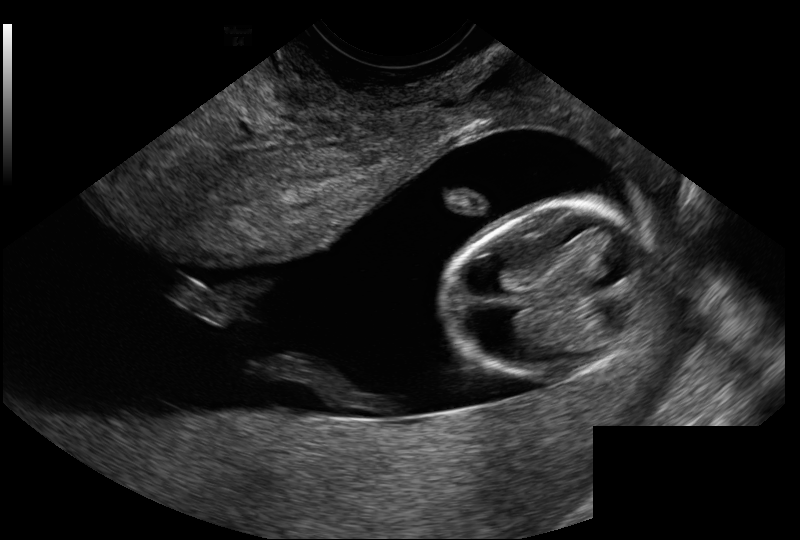
Fetal head ultrasound. Image width: 91.5 mm. Locate the fetal head and, if visible, the cavum septum pellucidum (CSP) and lateral ventricle (LV). Give bounding boxes as [x1,y1,x2,y2].

Head: [450,202,650,379]